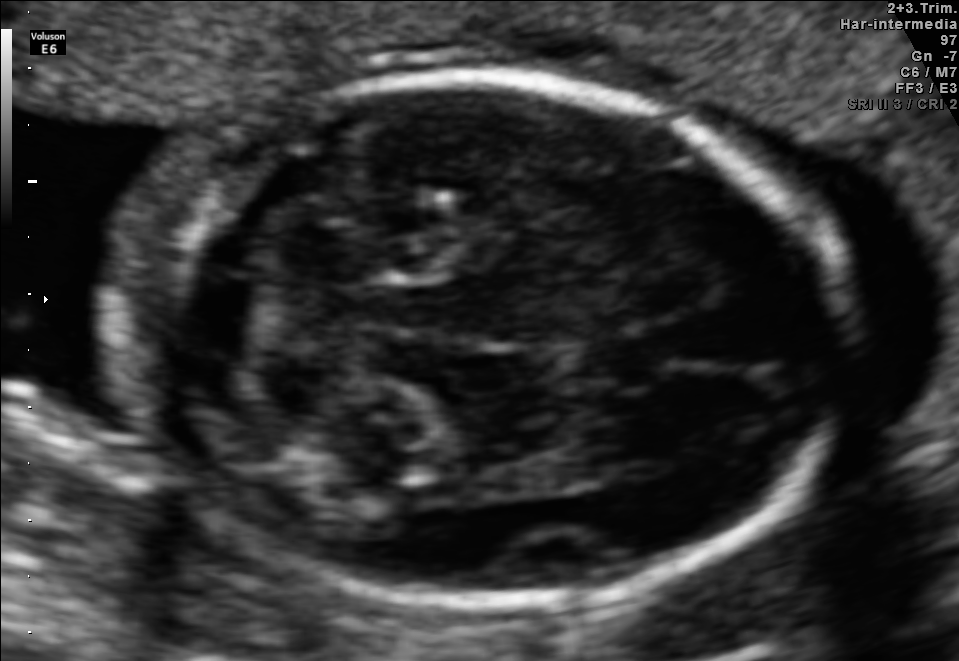
In this fetal brain, trans-cerebellum plane, give the bounding box of the cavum septum pellucidum.

[573,326,665,390]